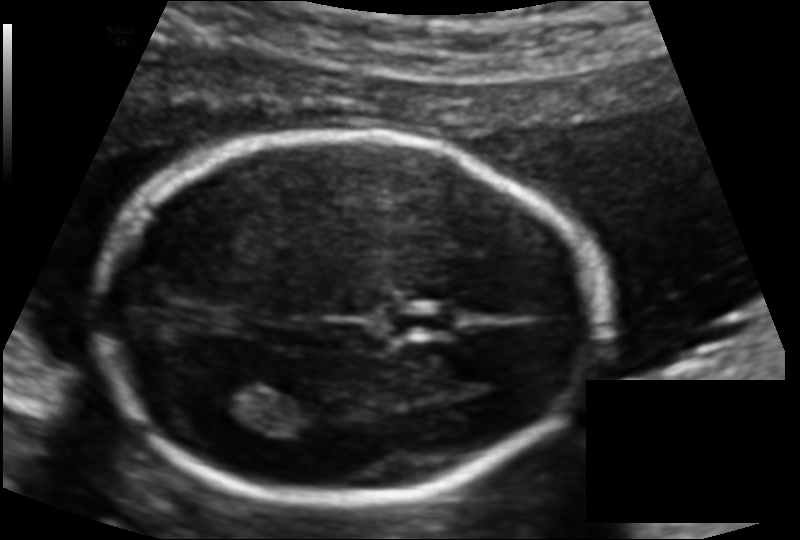
From this fetal ultrasound, estimate the head circumference (image width 91.6 mm).

Head circumference: 163.4 mm.